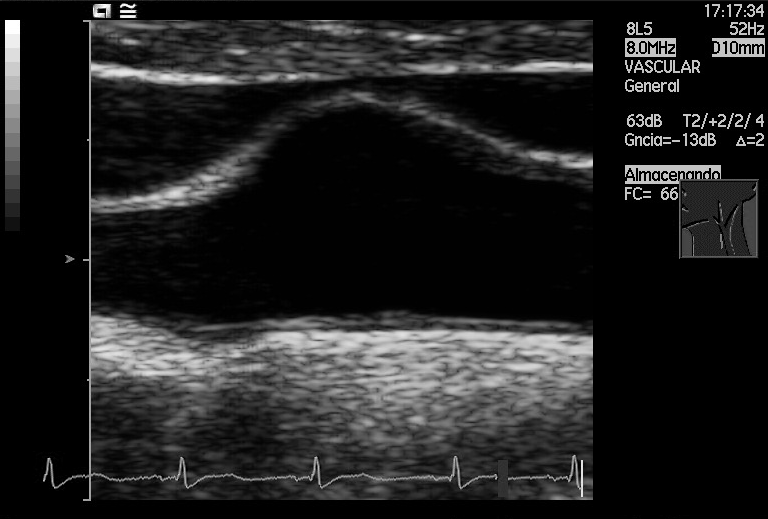
Which standard ultrasound plane is shown: fetal abdomen, fetal brain, fetal femur, fetal thorax, maternal cervix, or other? If it's fetal brain and one of the three standard brain planes (trans-thalamic, trans-cerebellum, trans-ventricular), name which.

Other